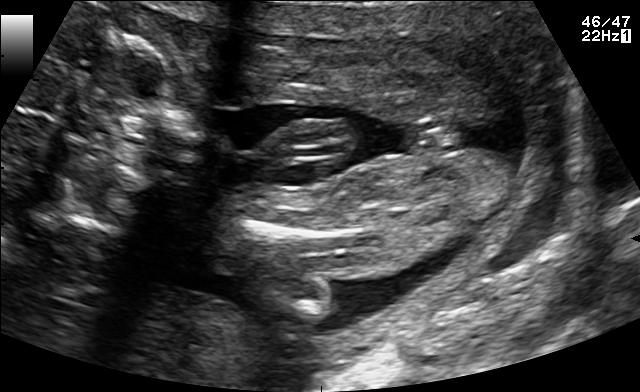
Classify this ultrasound image as one of these — fetal abdomen, fetal brain, fetal femur, fetal thorax, maternal cervix, or other. If it's fetal brain and one of the three standard brain planes (trans-thalamic, trans-cerebellum, trans-ventricular), name which.

Other